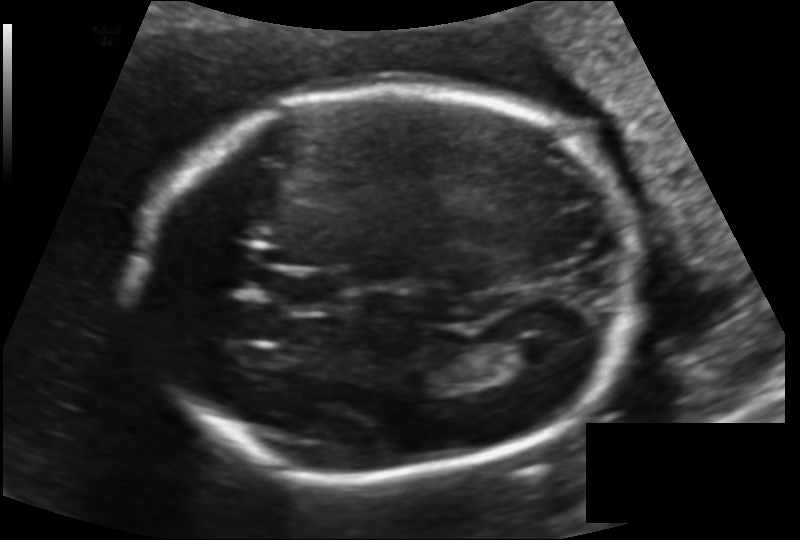
Estimate the fetal head circumference from this 2D ultrasound.

Head circumference: 209.1 mm (image width 115.0 mm).